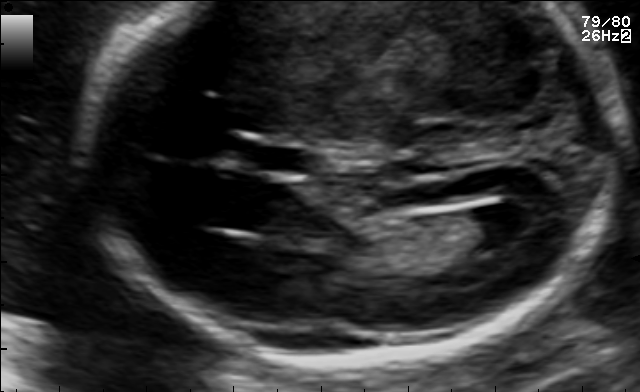
Fetal brain, trans-ventricular plane. Locate the cavum septum pellucidum (CSP) and lateral ventricle (LV), if visible. Give bounding boxes as [x1,y1,x2,y2].

CSP: [251,144,311,174]
Lateral ventricle: [454,196,540,254]